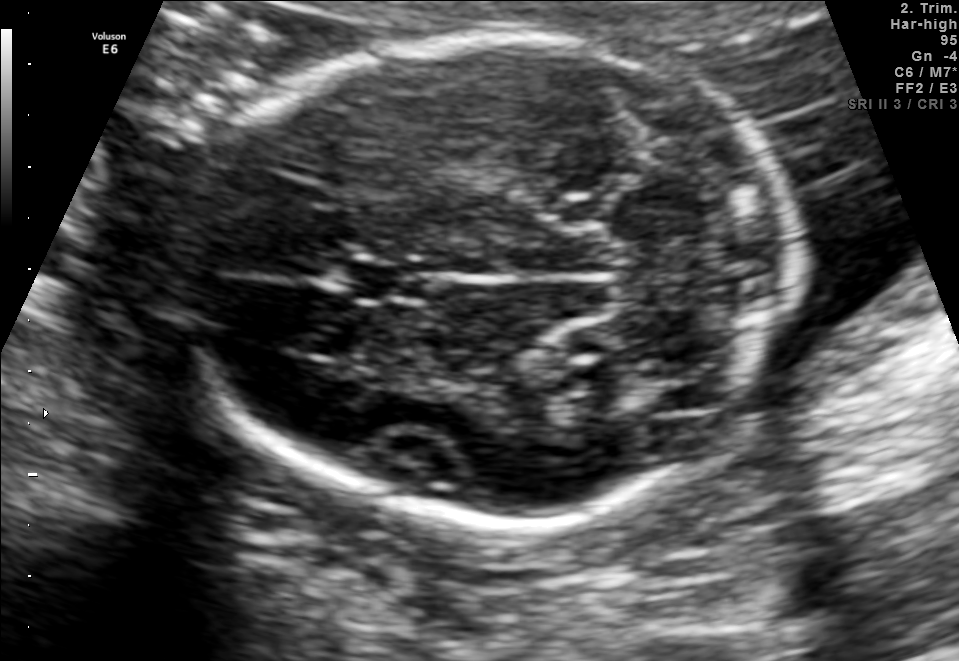
In this fetal brain, trans-cerebellum plane, give bounding boxes for the head outline, cavum septum pellucidum (CSP), and lateral ventricle (LV), where visible.

Head: [184,34,799,521]
CSP: [349,259,426,304]